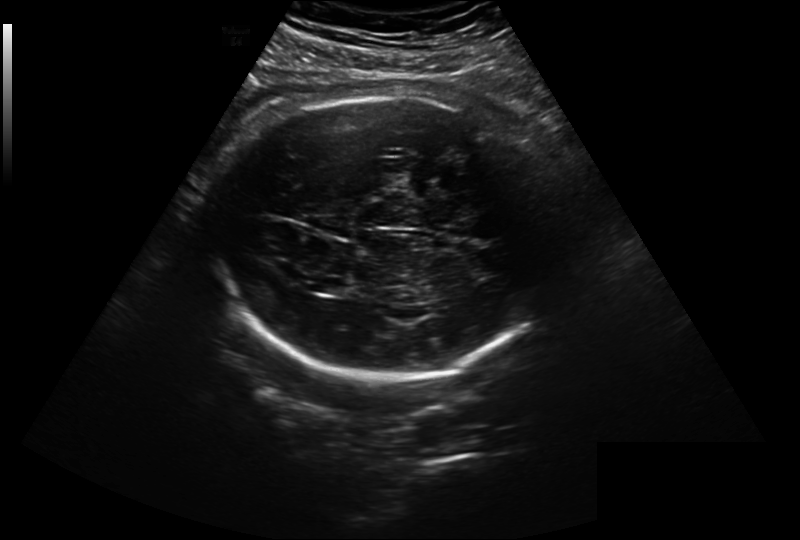
Fetal head ultrasound. Image width: 239.2 mm. Locate the lateral ventricle.

Lateral ventricle: [314,276,352,296]